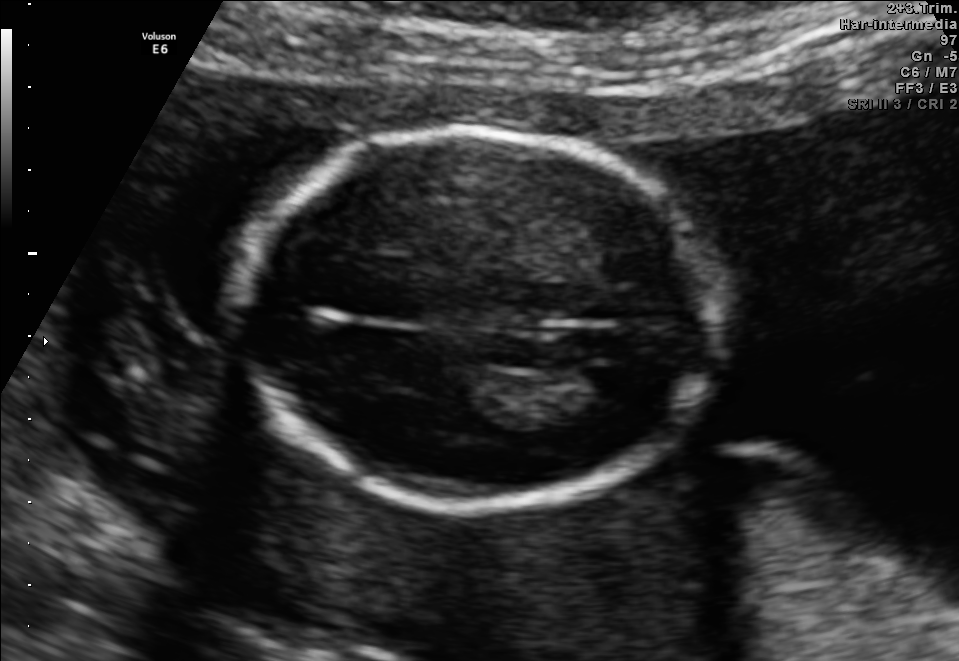
In this fetal brain, trans-ventricular plane, give the bounding box of the lateral ventricle.

[579,363,636,402]